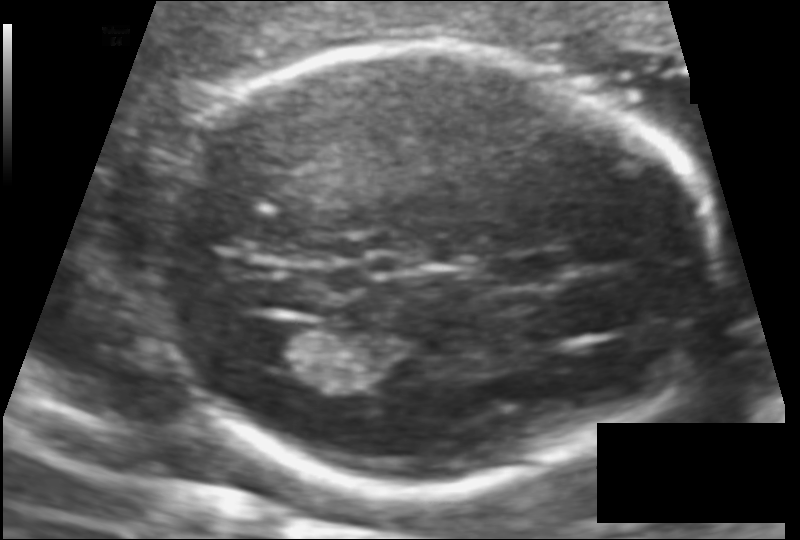
Measure the fetal head circumference shown in this ultrasound image. Image width: 84.7 mm.

Head circumference: 173.7 mm.